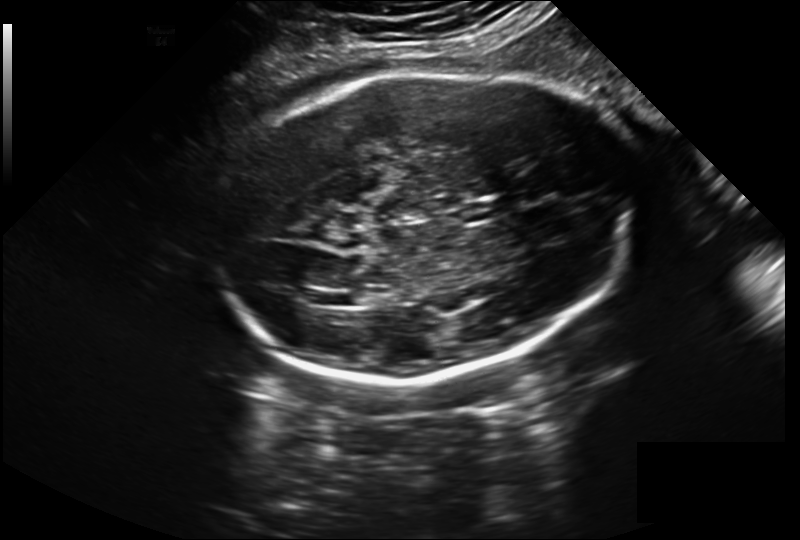
In this fetal head ultrasound, give the bounding box of the lateral ventricle. Image width: 194.5 mm.

[337,292,369,305]